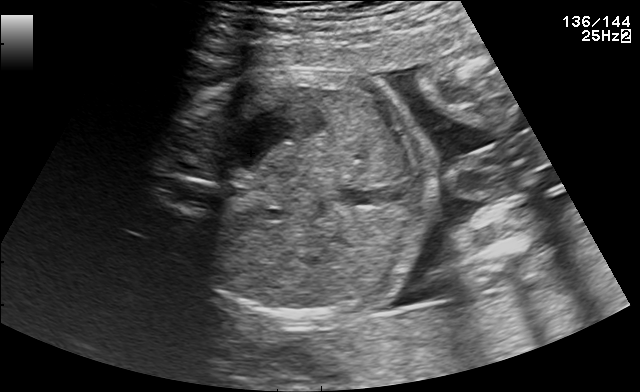
Which standard ultrasound plane is shown: fetal abdomen, fetal brain, fetal femur, fetal thorax, maternal cervix, or other? If it's fetal brain and one of the three standard brain planes (trans-thalamic, trans-cerebellum, trans-ventricular), name which.

Fetal abdomen